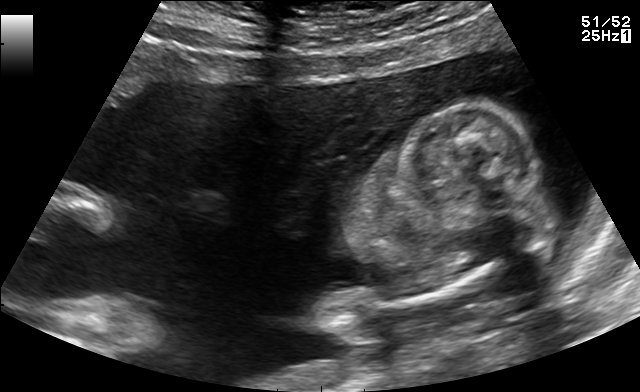
Identify the standard plane in this ultrasound image: fetal abdomen, fetal brain, fetal femur, fetal thorax, maternal cervix, or other. If it's fetal brain and one of the three standard brain planes (trans-thalamic, trans-cerebellum, trans-ventricular), name which.

Other